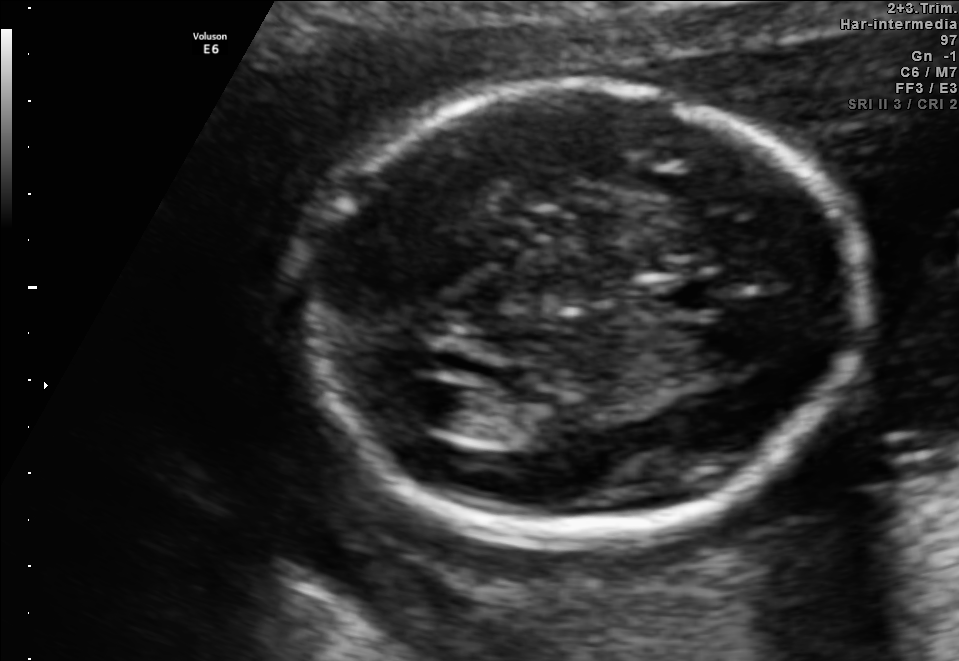
Fetal brain, trans-ventricular plane. Locate the fetal head and, if visible, the cavum septum pellucidum (CSP) and lateral ventricle (LV). Give bounding boxes as [x1,y1,x2,y2].

Head: [279,72,876,553]
CSP: [635,276,727,317]
Lateral ventricle: [383,368,476,436]